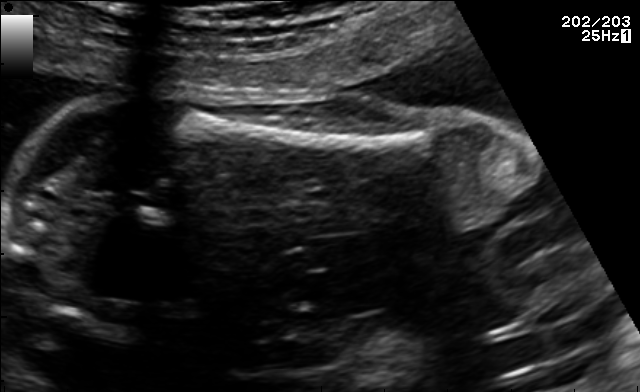
Classify this ultrasound image as one of these — fetal abdomen, fetal brain, fetal femur, fetal thorax, maternal cervix, or other. If it's fetal brain and one of the three standard brain planes (trans-thalamic, trans-cerebellum, trans-ventricular), name which.

Fetal femur